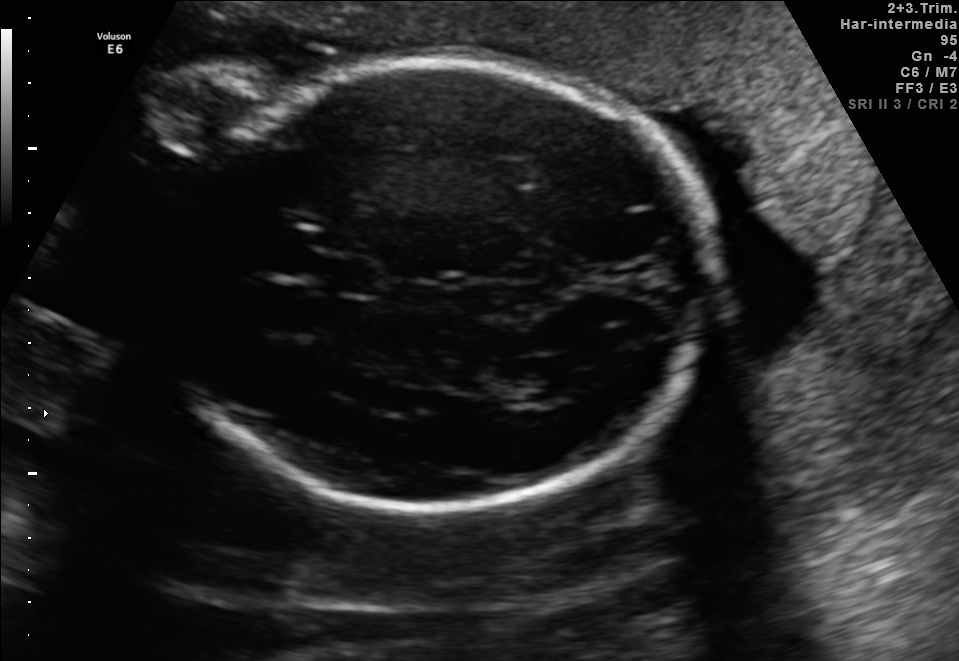
Fetal brain, trans-ventricular plane. Where is the cavum septum pellucidum?

CSP bounding box: [322,261,380,295]